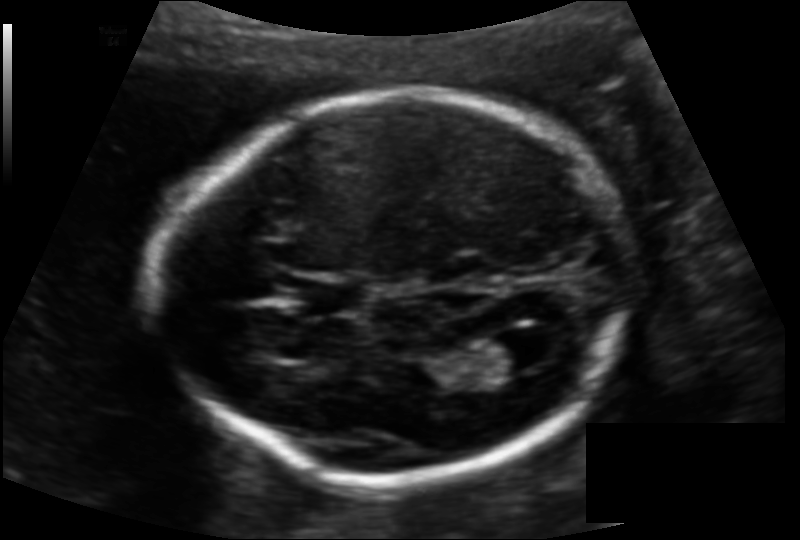
Fetal head ultrasound. Image width: 102.7 mm. Locate the cavum septum pellucidum.

CSP: [303,278,367,314]